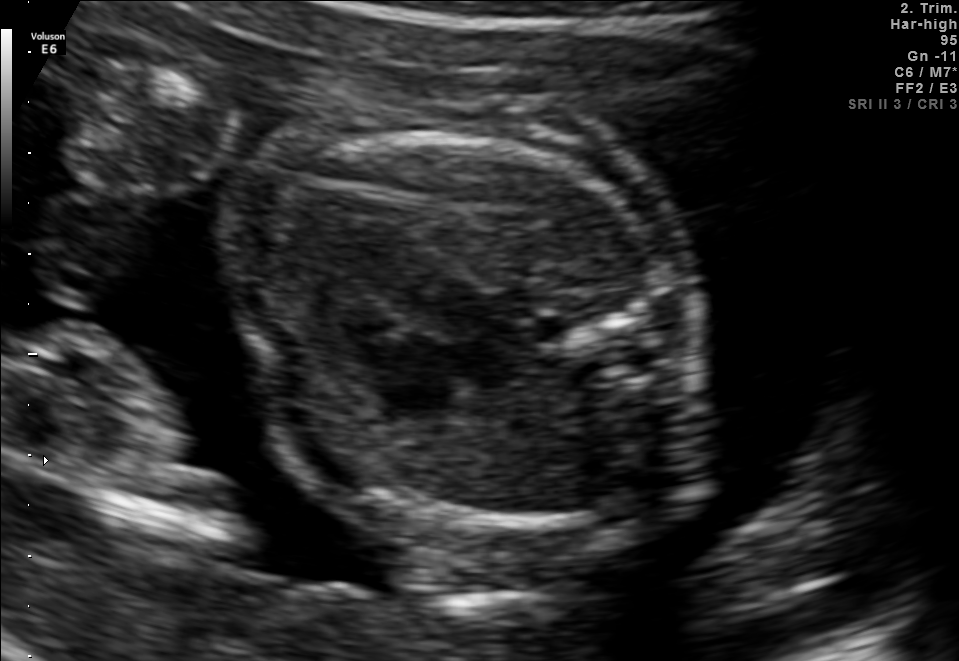
Identify the standard plane in this ultrasound image: fetal abdomen, fetal brain, fetal femur, fetal thorax, maternal cervix, or other. If it's fetal brain and one of the three standard brain planes (trans-thalamic, trans-cerebellum, trans-ventricular), name which.

Fetal thorax